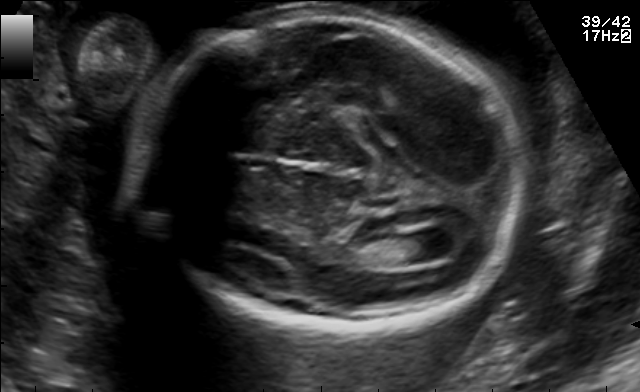
Fetal brain, trans-ventricular plane. Locate the lateral ventricle.

Lateral ventricle: [402,230,460,265]